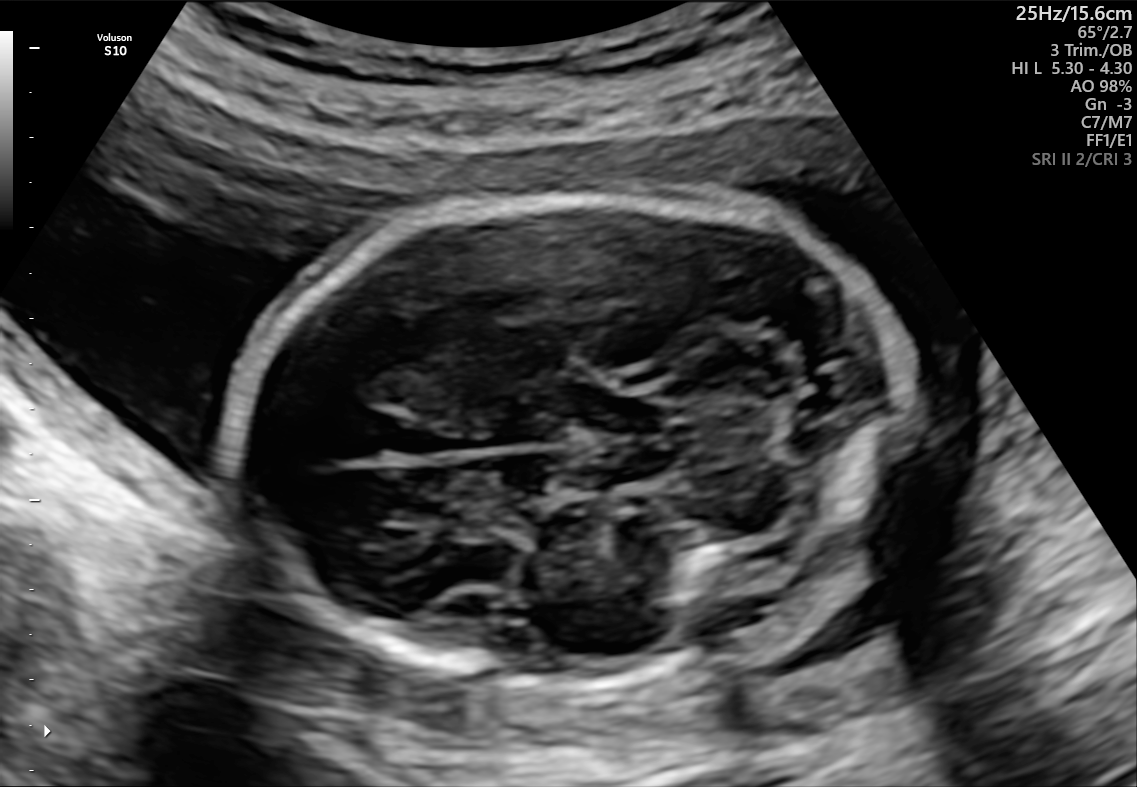
Fetal brain, trans-cerebellum plane. Locate the fetal head.

Head: [232,192,907,686]